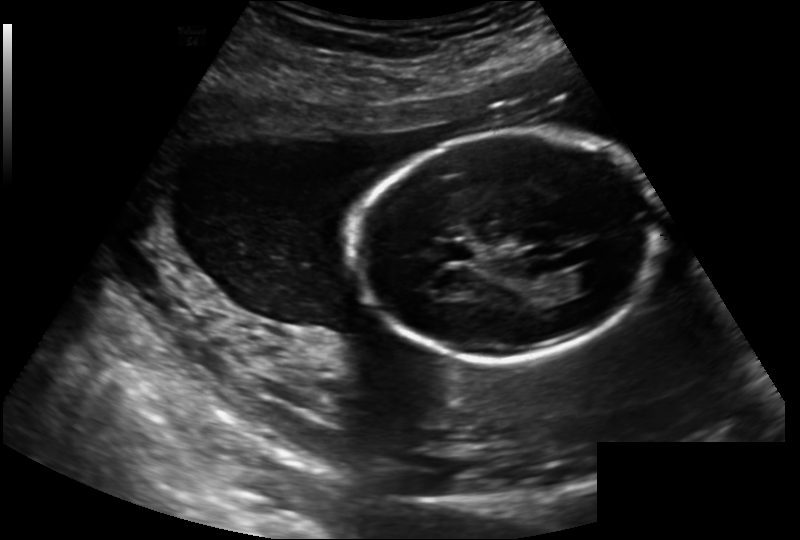
Estimate the fetal head circumference from this 2D ultrasound.

Head circumference: 175.9 mm (image width 161.7 mm).